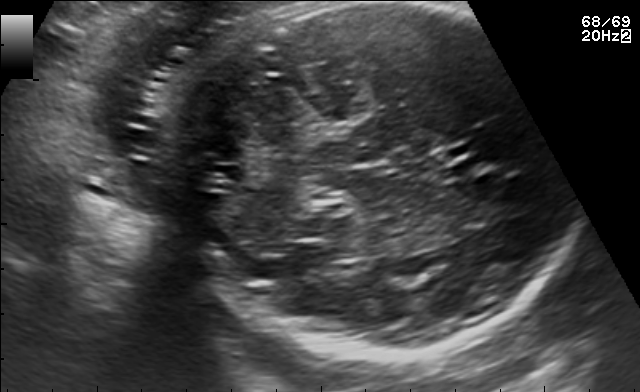
In this fetal brain, trans-cerebellum plane, give bounding boxes for the head outline, cavum septum pellucidum (CSP), and lateral ventricle (LV), where visible.

Head: [151,7,563,358]